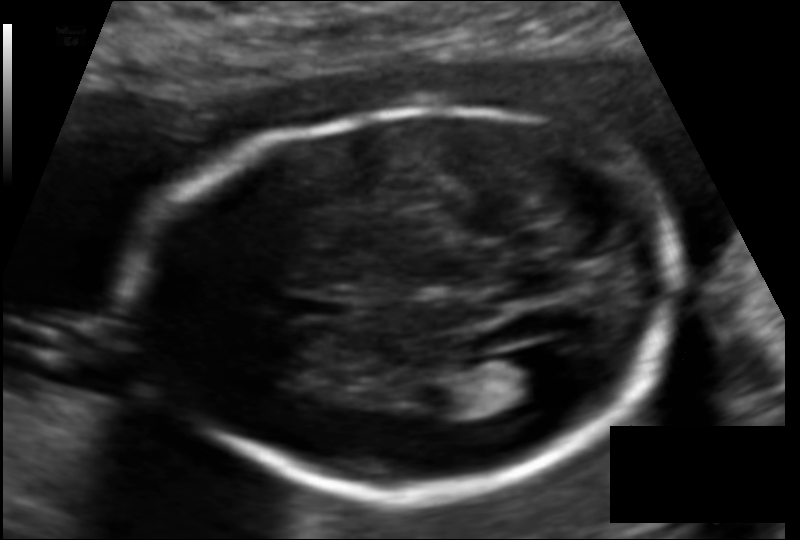
Fetal head ultrasound. Image width: 91.1 mm. Where is the cavum septum pellucidum?

CSP bounding box: [289,293,350,319]